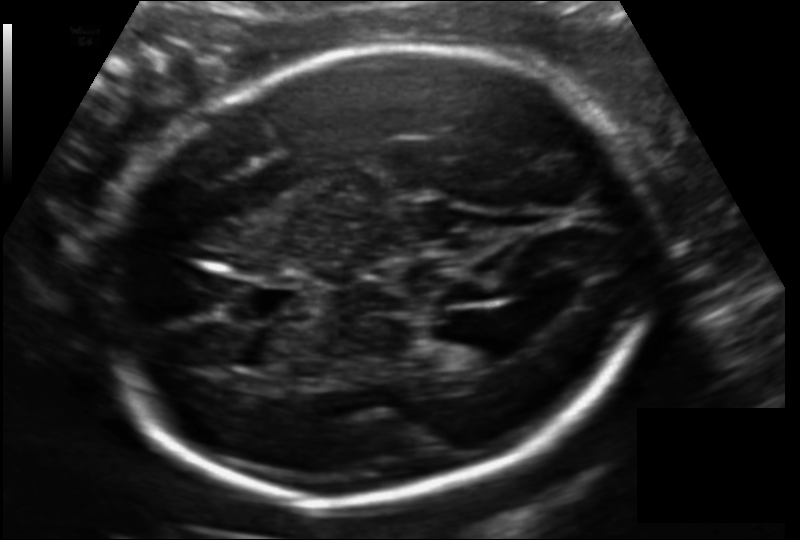
In this fetal head ultrasound, give the bounding box of the lateral ventricle. Image width: 111.6 mm.

[435,327,504,377]